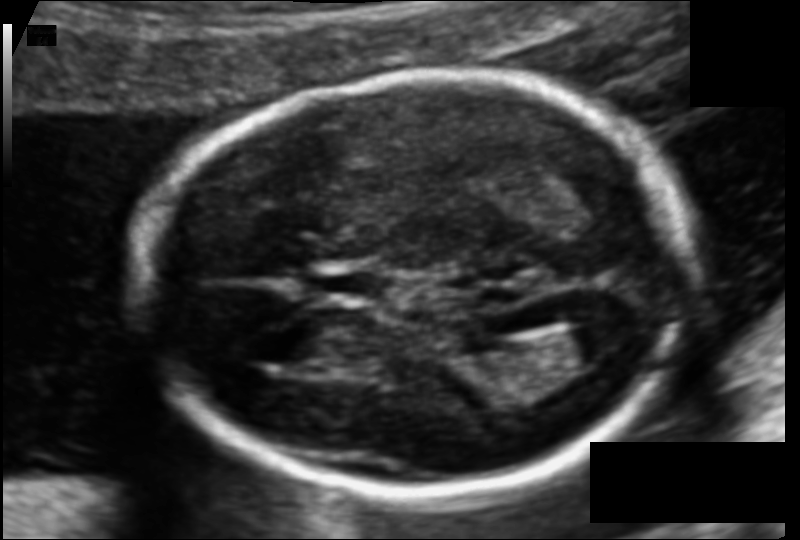
Fetal head ultrasound. Image width: 83.7 mm. Give [x1,y1,x2,y2] bounding boxes for each visible structure among: fetal head, CSP, LV.

Head: [140,78,685,489]
CSP: [315,270,382,297]
Lateral ventricle: [554,308,638,375]